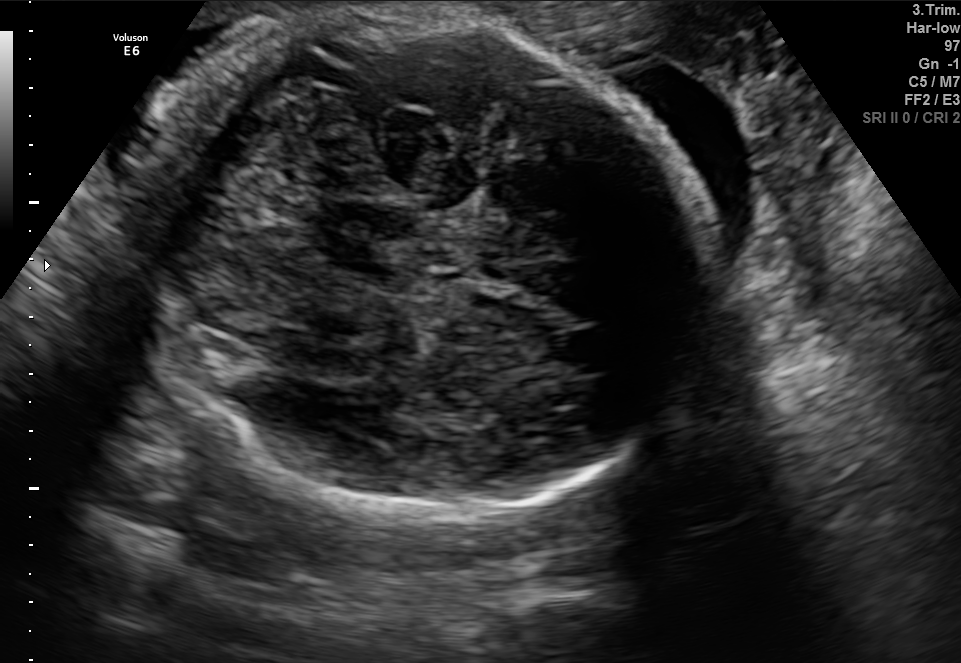
In this fetal brain, trans-cerebellum plane, give bounding boxes for the head outline, cavum septum pellucidum (CSP), and lateral ventricle (LV), where visible.

Head: [118,17,698,510]